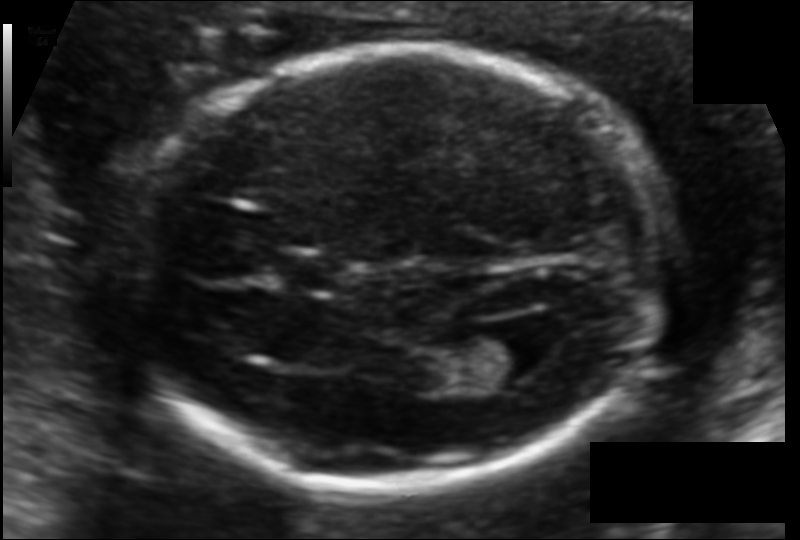
Fetal head ultrasound. Image width: 86.5 mm. Locate the fetal head.

Head: [134,50,667,490]